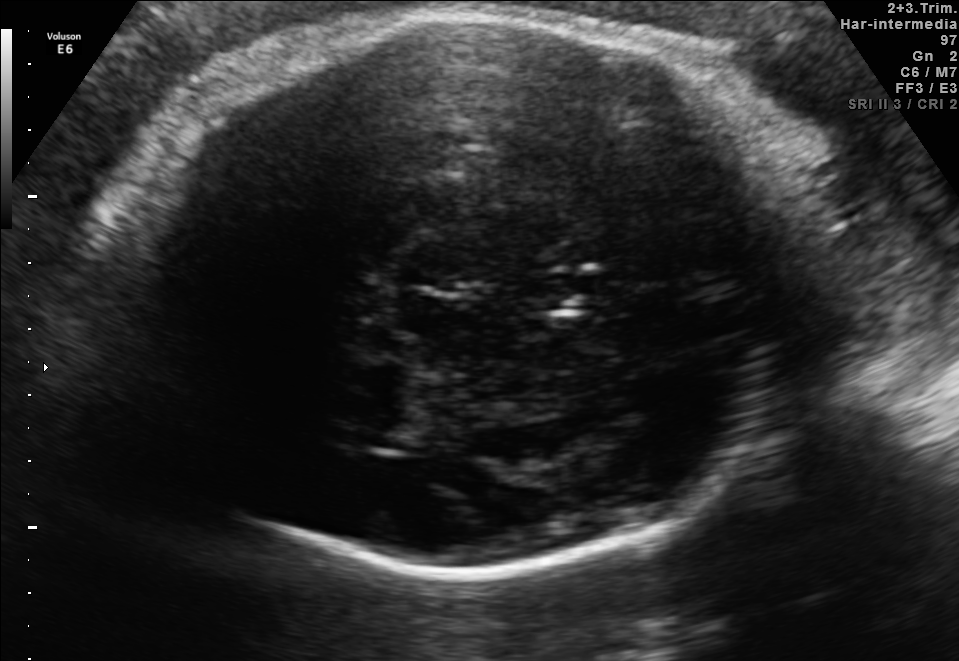
Fetal brain, trans-thalamic plane. Where is the cavum septum pellucidum?

CSP bounding box: [530,275,597,309]